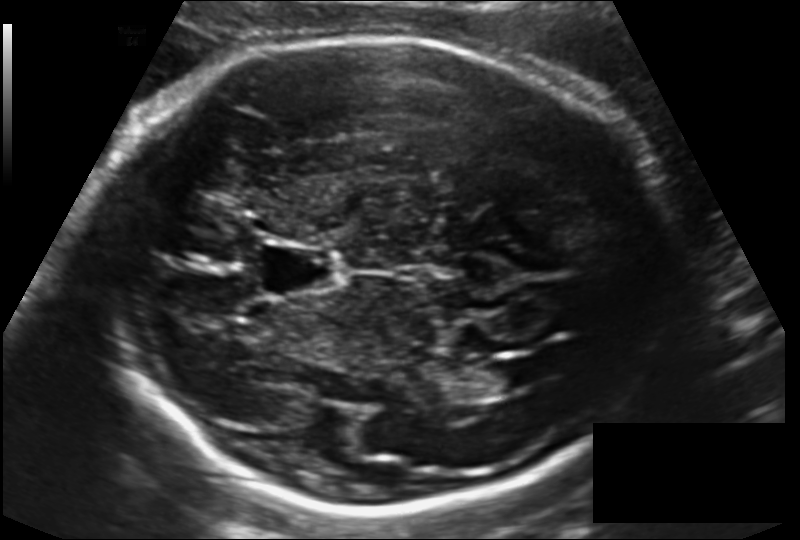
What is the fetal head circumference? Image width is 123.9 mm.

258.5 mm